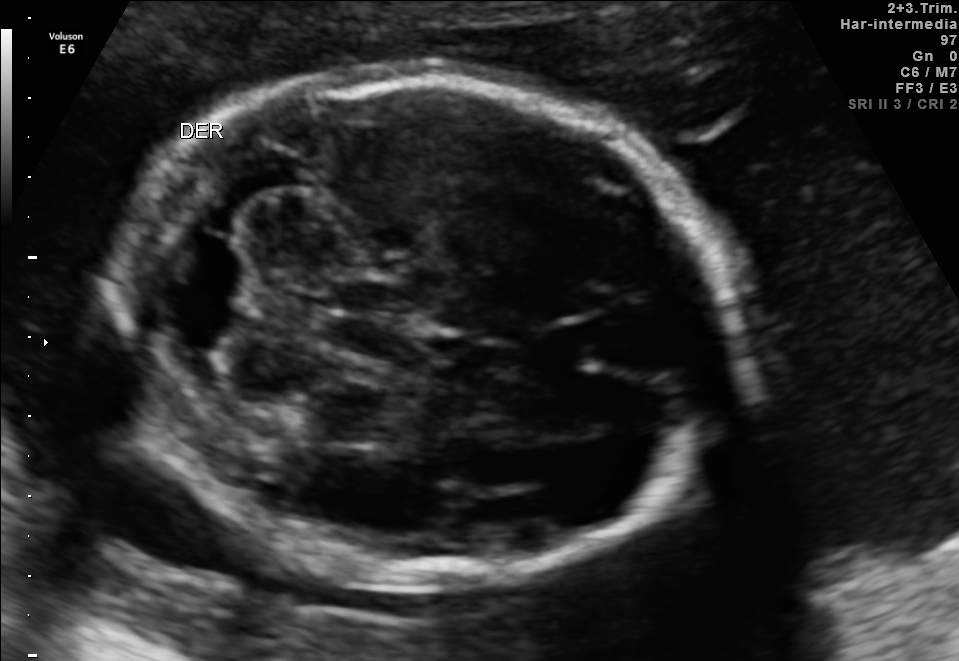
In this fetal brain, trans-cerebellum plane, give bounding boxes for the head outline, cavum septum pellucidum (CSP), and lateral ventricle (LV), where visible.

Head: [115,73,734,578]